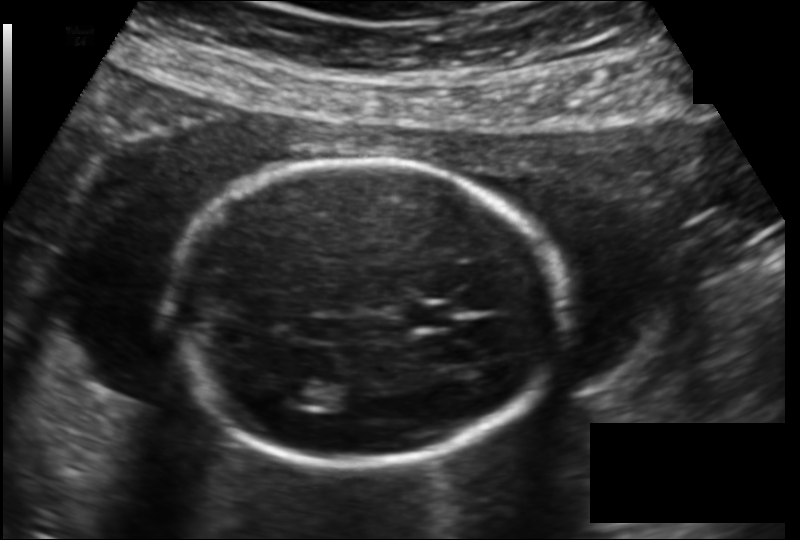
Fetal head ultrasound. Image width: 119.1 mm. Where is the cavum septum pellucidum?

CSP bounding box: [408,305,452,327]